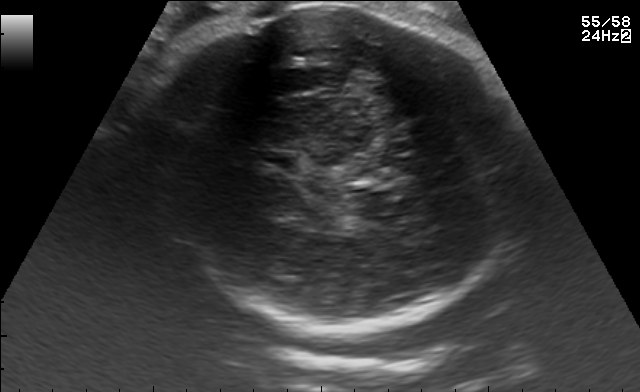
Fetal brain, trans-thalamic plane. Where is the fetal head?

Head bounding box: [141,3,523,326]